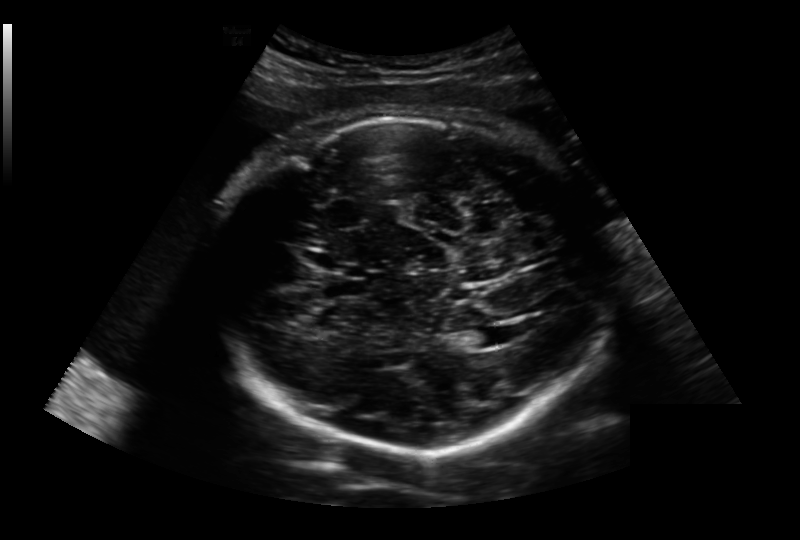
Estimate the fetal head circumference from this 2D ultrasound. Image width: 188.7 mm.

Head circumference: 285.0 mm.